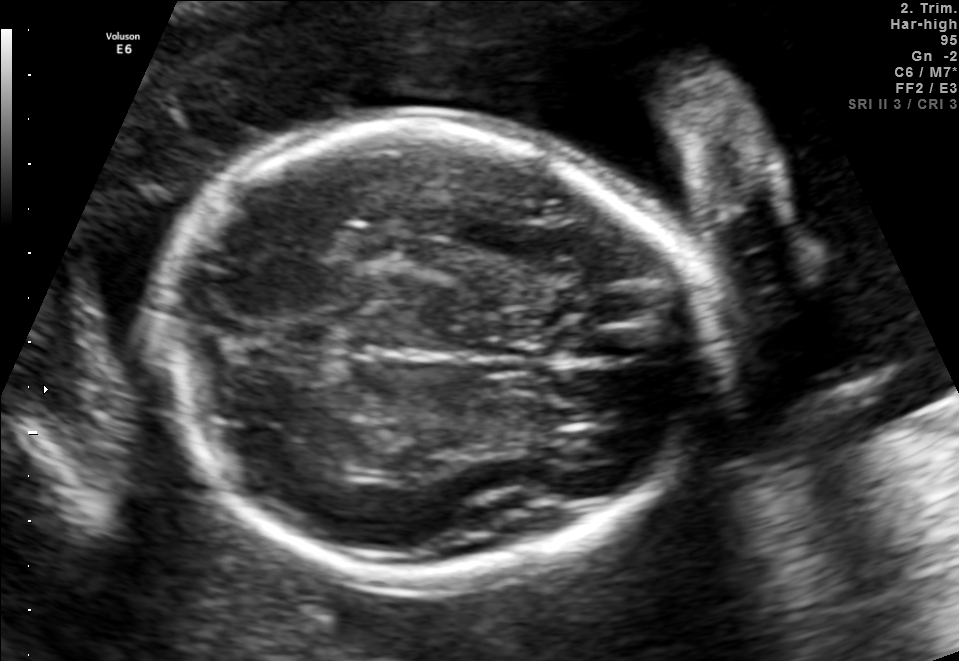
In this fetal brain, trans-thalamic plane, give the bounding box of the fetal head.

[160,120,707,577]